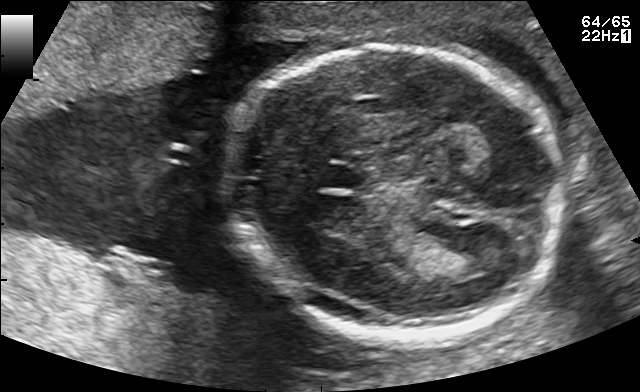
Fetal brain, trans-thalamic plane. Where is the fetal head?

Head bounding box: [229,44,559,342]